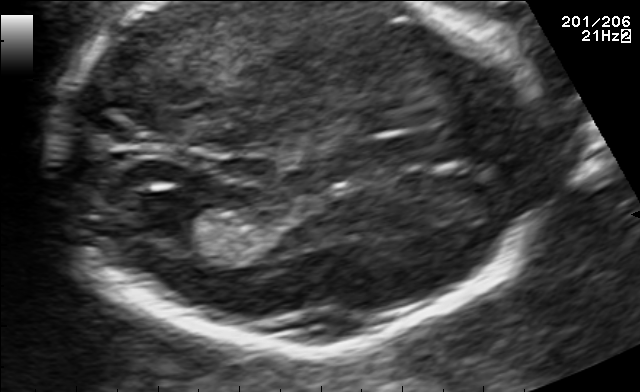
Identify the standard plane in this ultrasound image: fetal abdomen, fetal brain, fetal femur, fetal thorax, maternal cervix, or other. If it's fetal brain and one of the three standard brain planes (trans-thalamic, trans-cerebellum, trans-ventricular), name which.

Fetal brain (trans-thalamic plane)